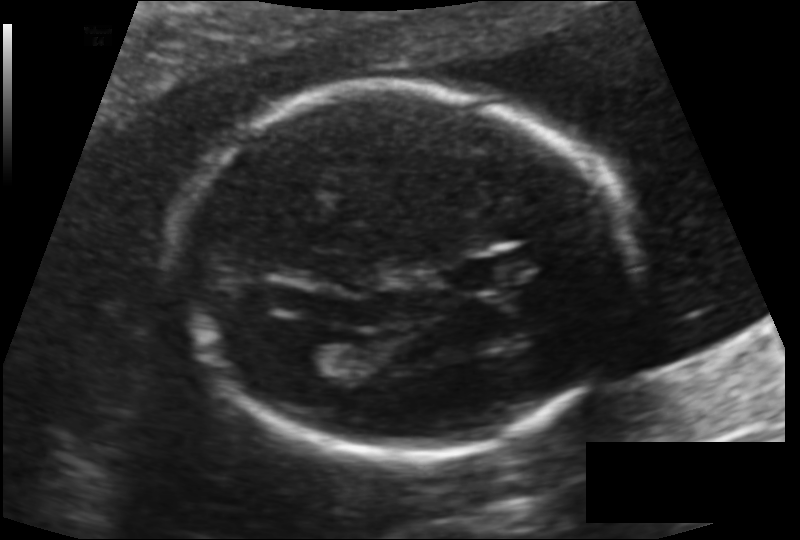
Fetal head ultrasound. Image width: 104.6 mm. Locate the fetal head and, if visible, the cavum septum pellucidum (CSP) and lateral ventricle (LV). Give bounding boxes as [x1,y1,x2,y2].

Head: [190,92,628,457]
CSP: [445,252,521,297]
Lateral ventricle: [298,343,359,379]